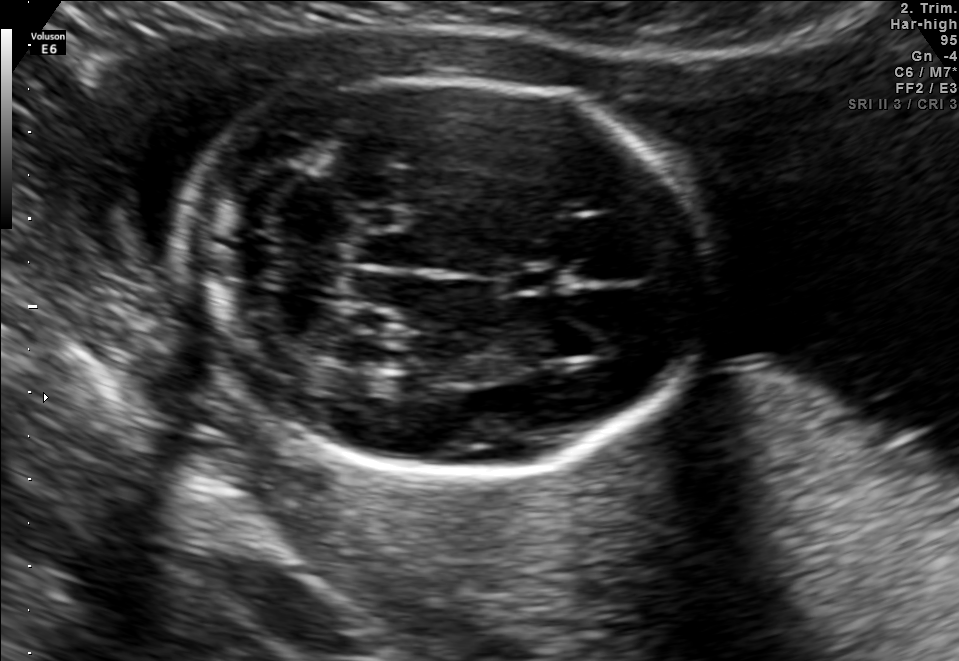
Fetal brain, trans-cerebellum plane. Give [x1,y1,x2,y2] bounding boxes for each visible structure among: fetal head, CSP, LV.

Head: [184,78,711,477]
CSP: [504,262,564,298]